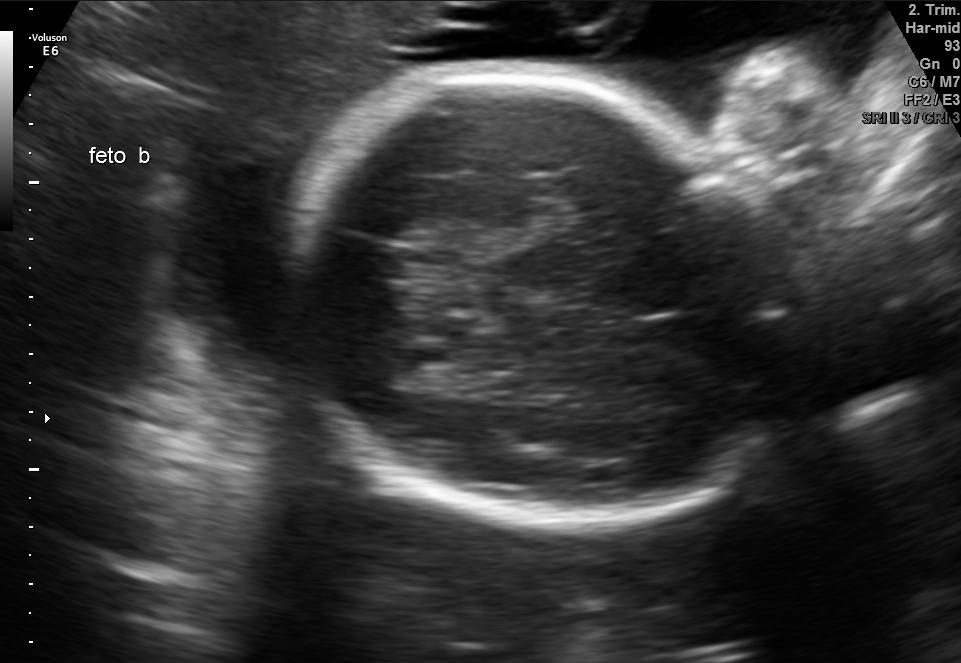
In this fetal brain, trans-thalamic plane, give the bounding box of the fetal head.

[284,70,796,527]